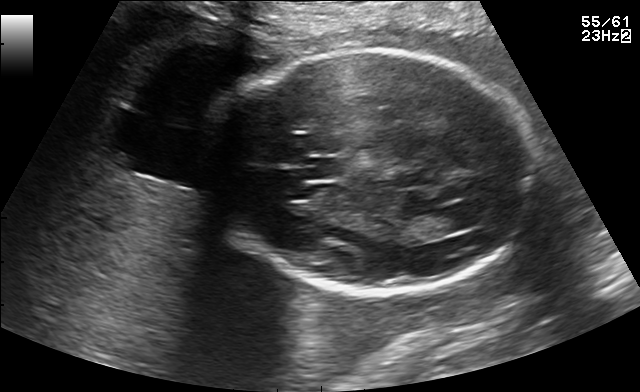
Fetal brain, trans-thalamic plane. Locate the fetal head and, if visible, the cavum septum pellucidum (CSP) and lateral ventricle (LV). Give bounding boxes as [x1,y1,x2,y2].

Head: [209,49,538,290]
CSP: [308,158,342,179]
Lateral ventricle: [399,204,466,247]